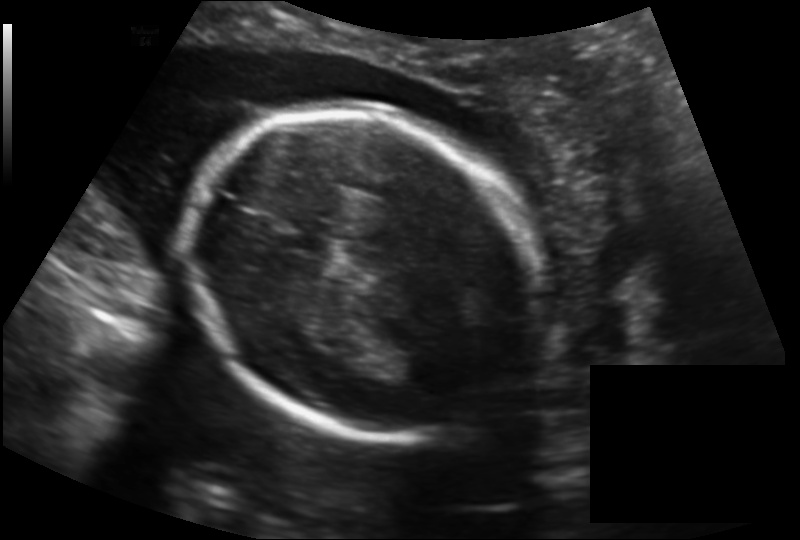
Estimate the fetal head circumference from this 2D ultrasound.

Head circumference: 180.1 mm (image width 131.3 mm).